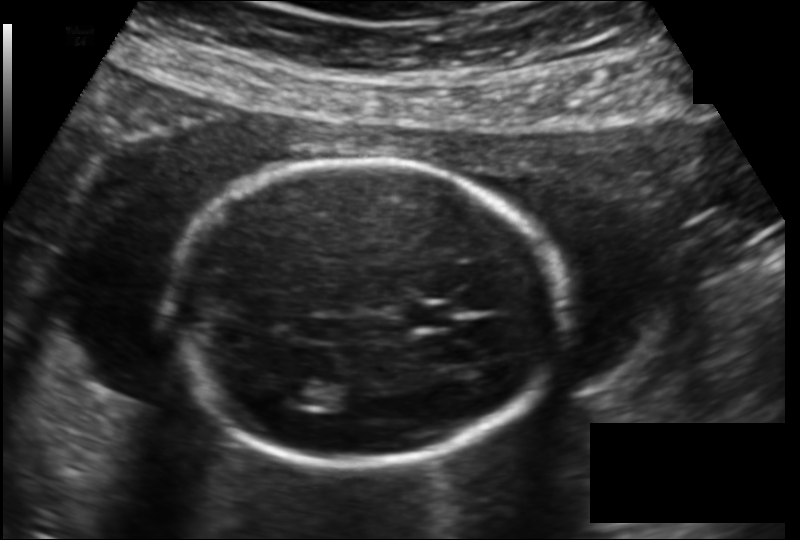
In this fetal head ultrasound, give the bounding box of the cavum septum pellucidum. Image width: 119.1 mm.

[408,305,452,327]